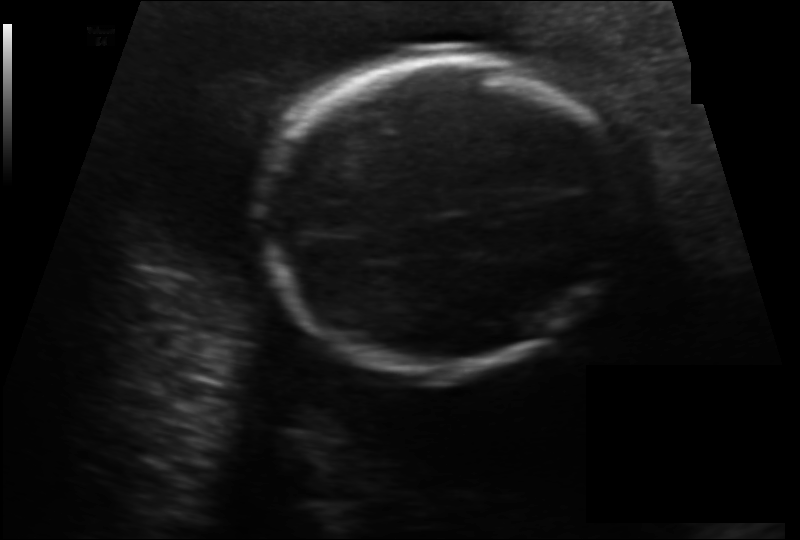
In this fetal head ultrasound, give the bounding box of the fetal head. Image width: 124.9 mm.

[259,58,626,369]